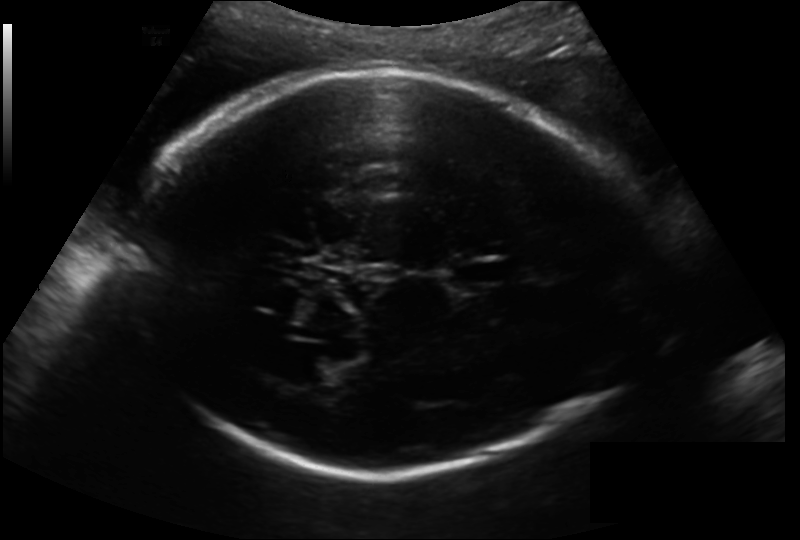
In this fetal head ultrasound, give the bounding box of the fetal head. Image width: 154.5 mm.

[124,71,656,477]